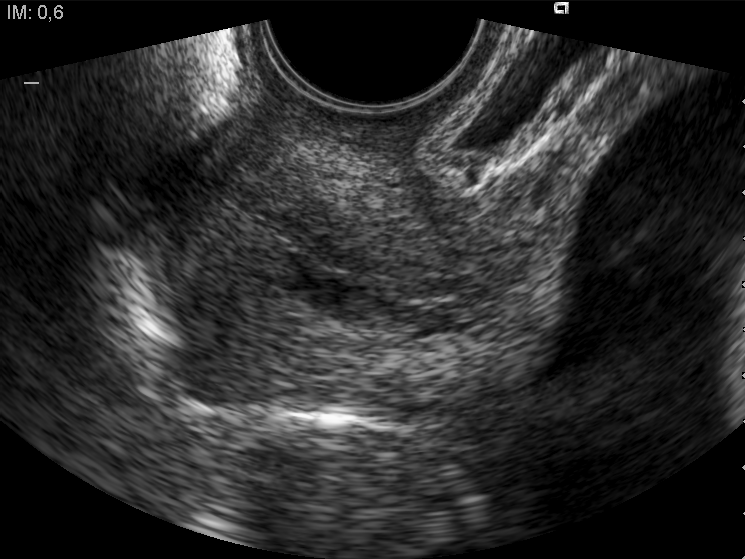
This is a 2D ultrasound frame. Does it show fetal abdomen, fetal brain, fetal femur, fetal thorax, maternal cervix, or other? If it's fetal brain and one of the three standard brain planes (trans-thalamic, trans-cerebellum, trans-ventricular), name which.

Maternal cervix